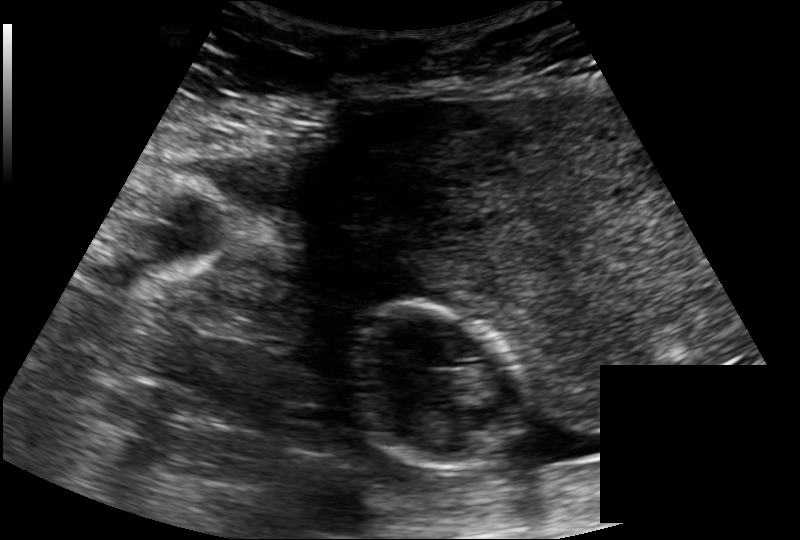
Estimate the fetal head circumference from this 2D ultrasound. Image width: 136.5 mm.

Head circumference: 98.2 mm.